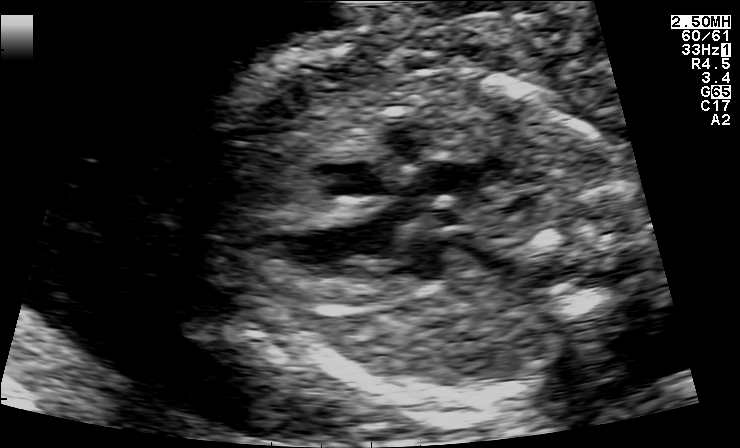
Identify the standard plane in this ultrasound image: fetal abdomen, fetal brain, fetal femur, fetal thorax, maternal cervix, or other. If it's fetal brain and one of the three standard brain planes (trans-thalamic, trans-cerebellum, trans-ventricular), name which.

Other